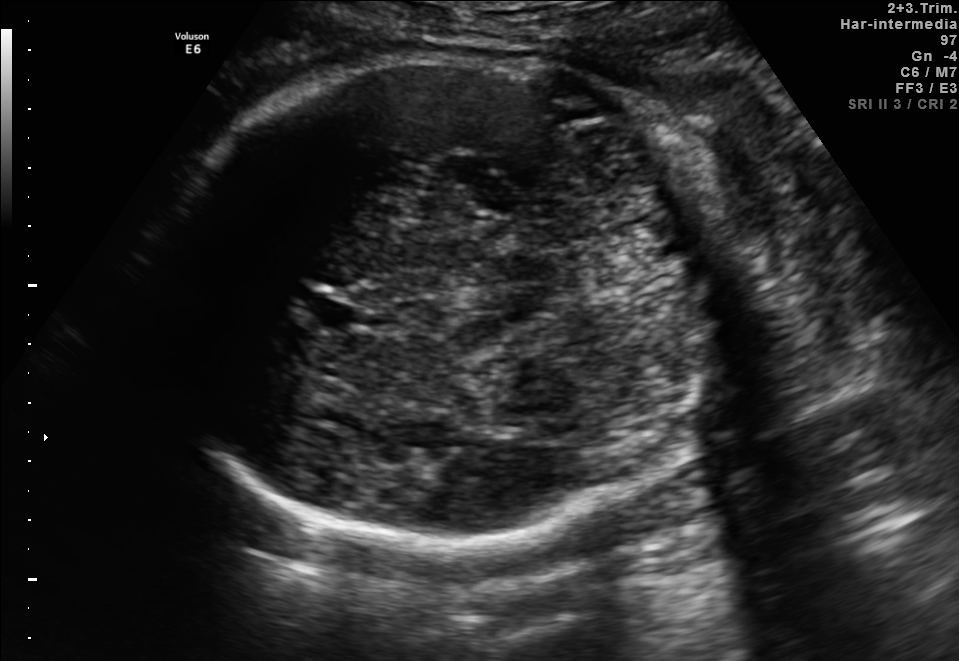
Fetal brain, trans-thalamic plane. Where is the fetal head?

Head bounding box: [150,59,715,538]